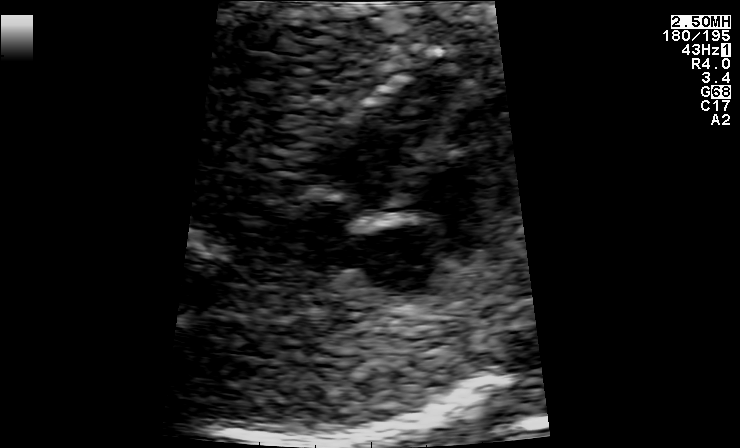
Identify the standard plane in this ultrasound image: fetal abdomen, fetal brain, fetal femur, fetal thorax, maternal cervix, or other. If it's fetal brain and one of the three standard brain planes (trans-thalamic, trans-cerebellum, trans-ventricular), name which.

Fetal thorax